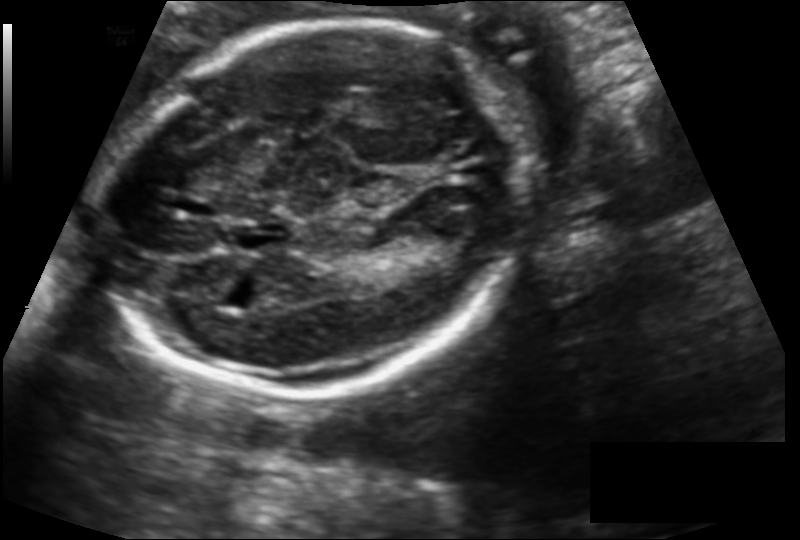
Estimate the fetal head circumference from this 2D ultrasound. Image width: 106.3 mm.

Head circumference: 175.1 mm.